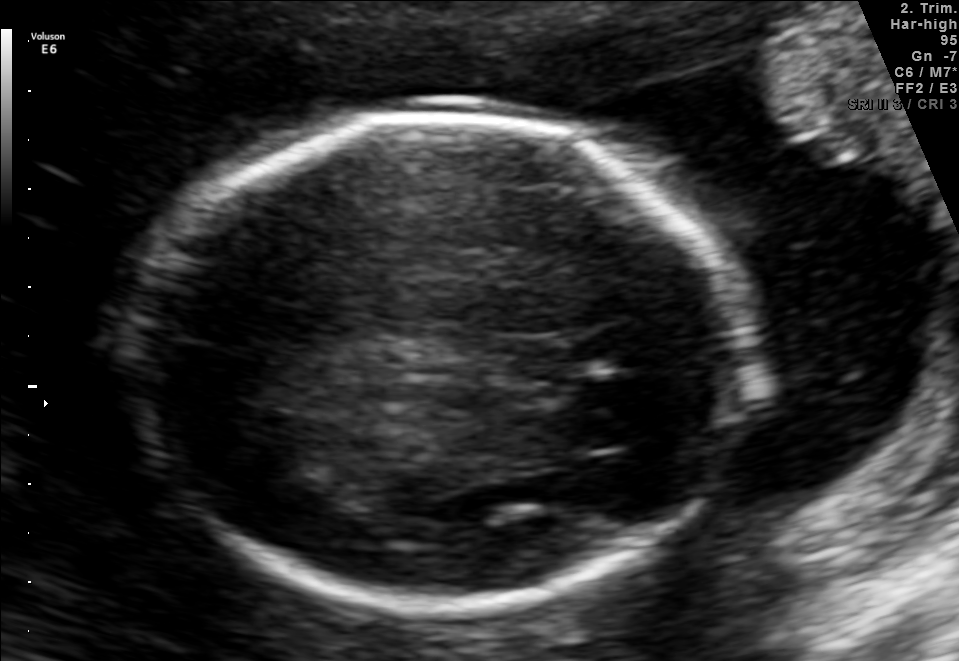
In this fetal brain, trans-thalamic plane, give the bounding box of the fetal head.

[142,116,749,597]